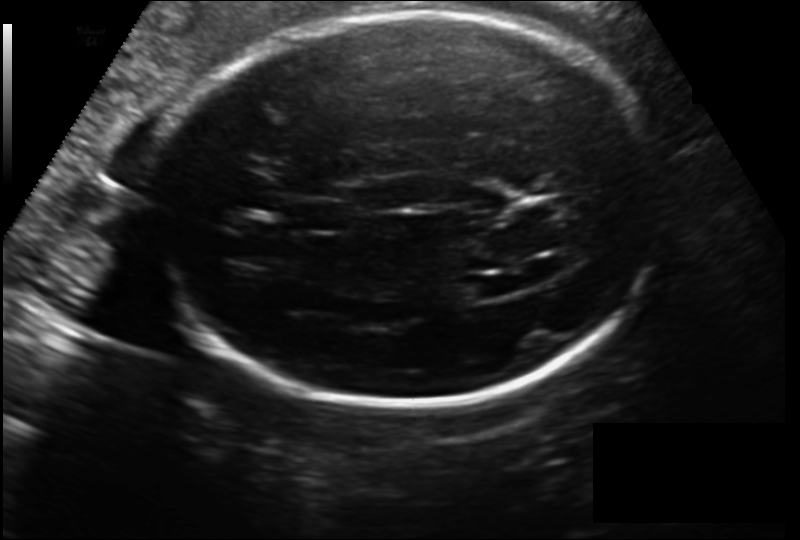
From this fetal ultrasound, estimate the head circumference (image width 149.1 mm).

Head circumference: 270.8 mm.